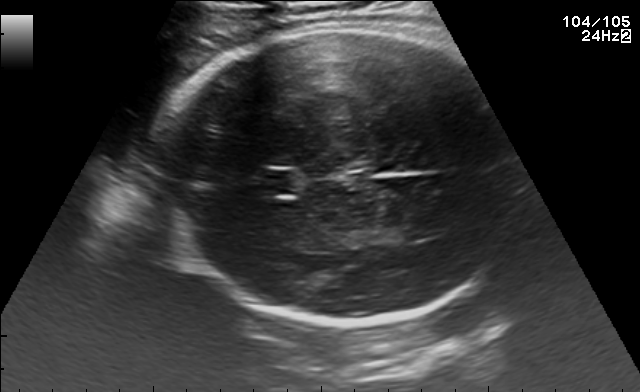
Identify the standard plane in this ultrasound image: fetal abdomen, fetal brain, fetal femur, fetal thorax, maternal cervix, or other. If it's fetal brain and one of the three standard brain planes (trans-thalamic, trans-cerebellum, trans-ventricular), name which.

Fetal brain (trans-thalamic plane)